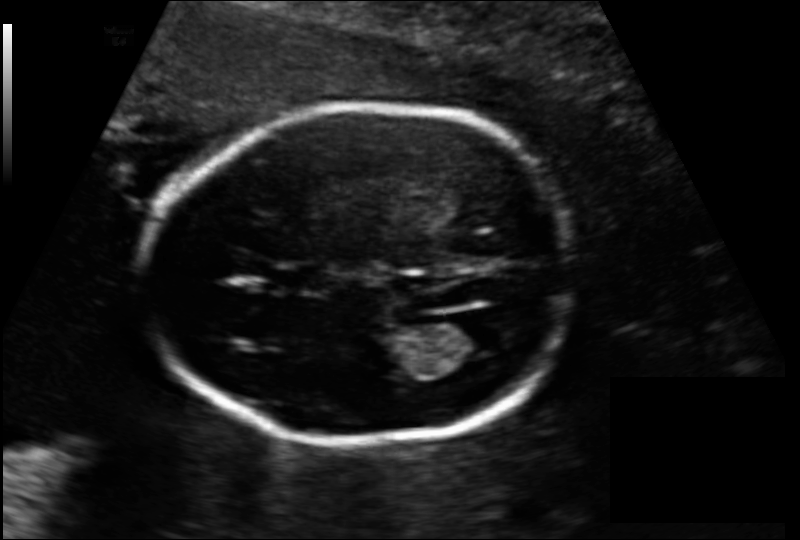
Measure the fetal head circumference shown in this ultrasound image. Image width: 109.4 mm.

Head circumference: 171.1 mm.